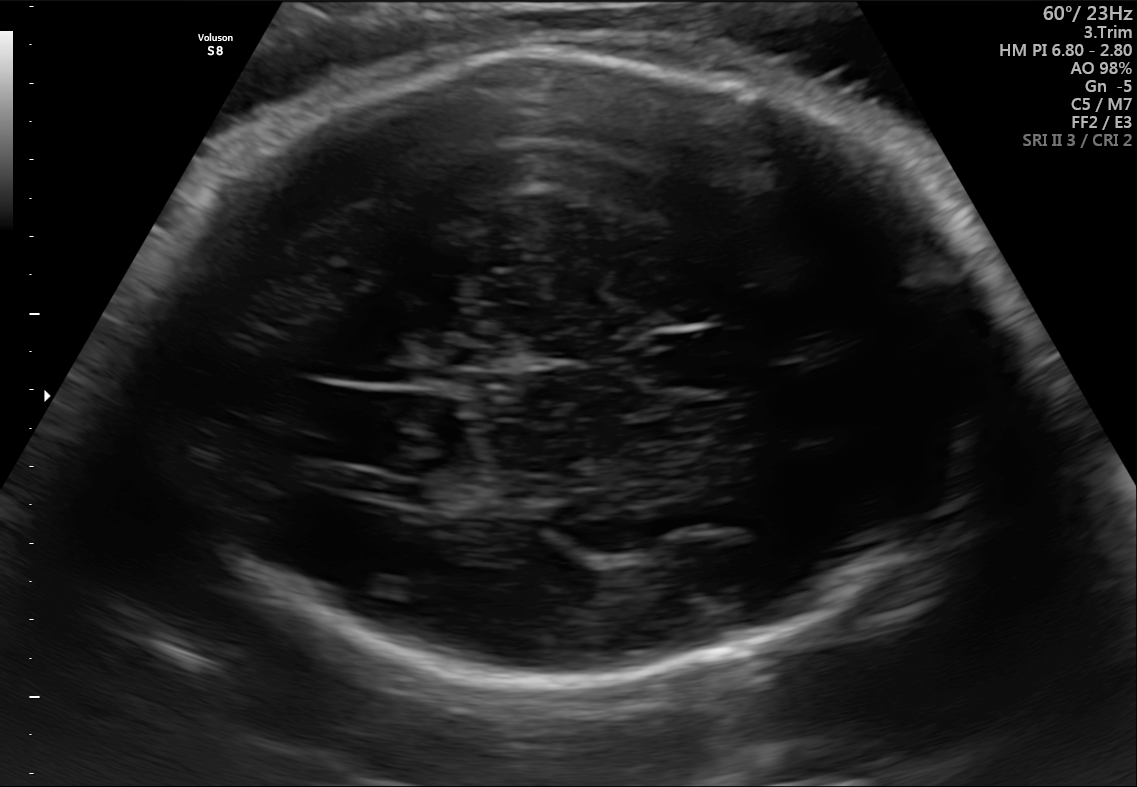
Fetal brain, trans-thalamic plane. Where is the fetal head?

Head bounding box: [158,51,989,676]